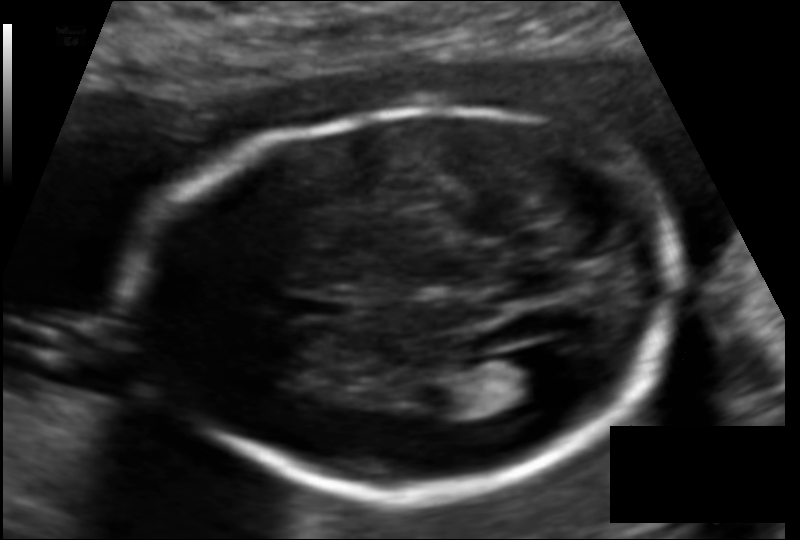
In this fetal head ultrasound, give the bounding box of the cavum septum pellucidum. Image width: 91.1 mm.

[289,293,350,319]